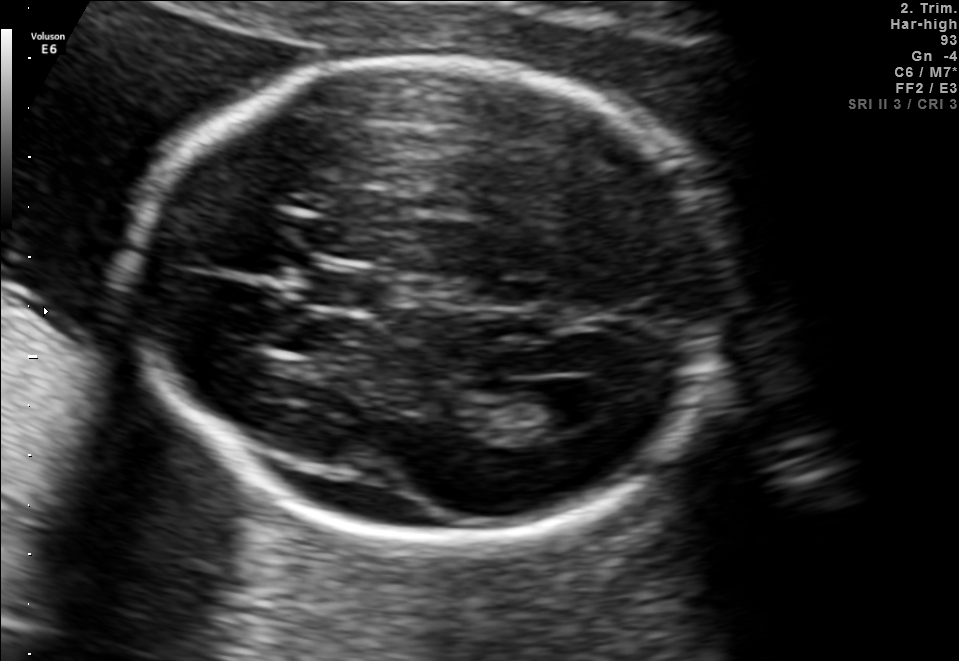
In this fetal brain, trans-ventricular plane, give the bounding box of the lateral ventricle.

[542,376,621,430]